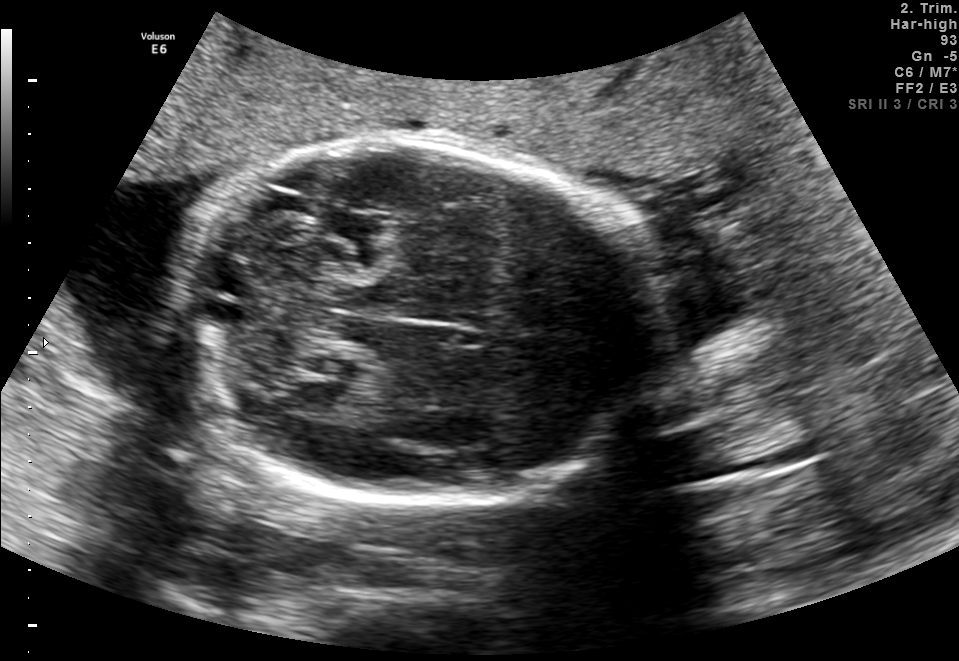
Fetal brain, trans-cerebellum plane. Give [x1,y1,x2,y2] bounding boxes for each visible structure among: fetal head, CSP, LV.

Head: [175,140,644,503]